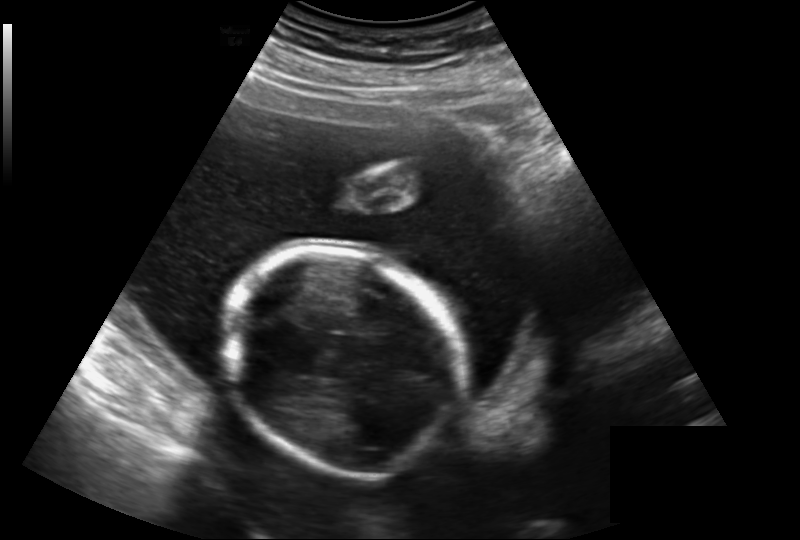
In this fetal head ultrasound, give the bounding box of the fetal head. Image width: 175.3 mm.

[222,251,466,474]